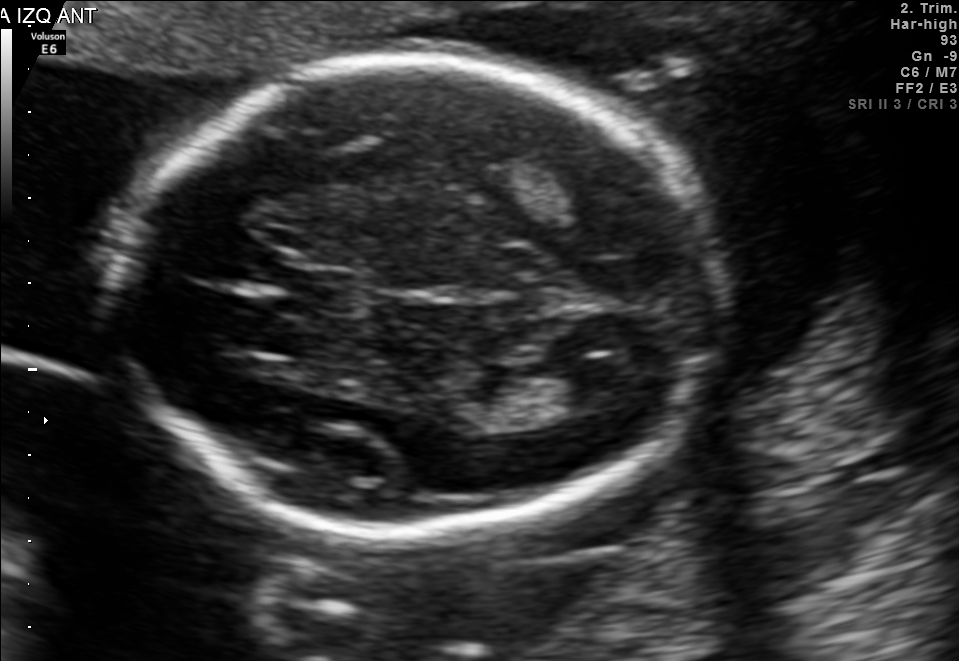
Fetal brain, trans-thalamic plane. Where is the fetal head?

Head bounding box: [110,61,711,528]